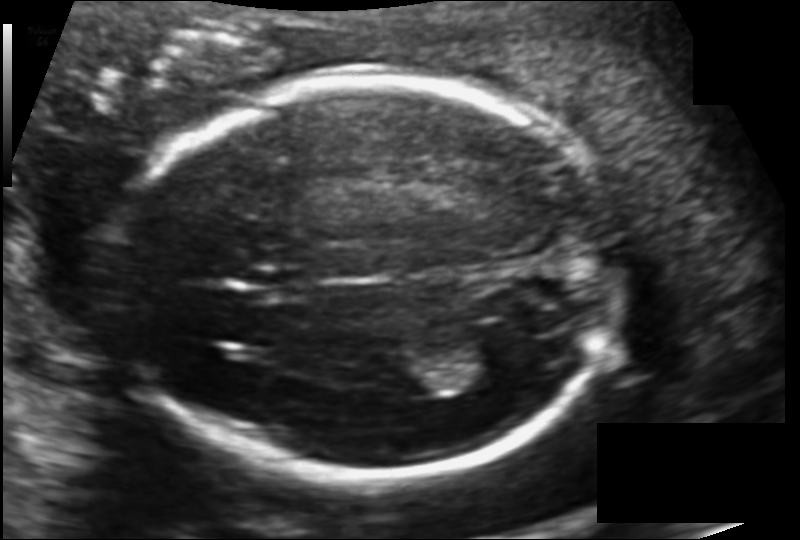
Fetal head ultrasound. Image width: 101.2 mm. Locate the fetal head.

Head: [122,80,620,478]